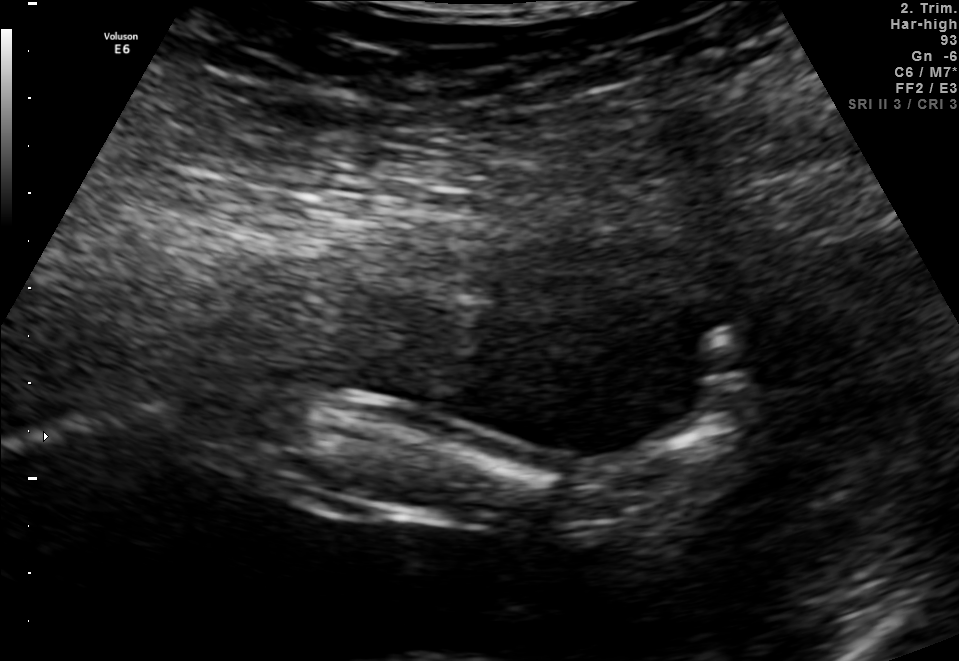
Classify this ultrasound image as one of these — fetal abdomen, fetal brain, fetal femur, fetal thorax, maternal cervix, or other. If it's fetal brain and one of the three standard brain planes (trans-thalamic, trans-cerebellum, trans-ventricular), name which.

Other